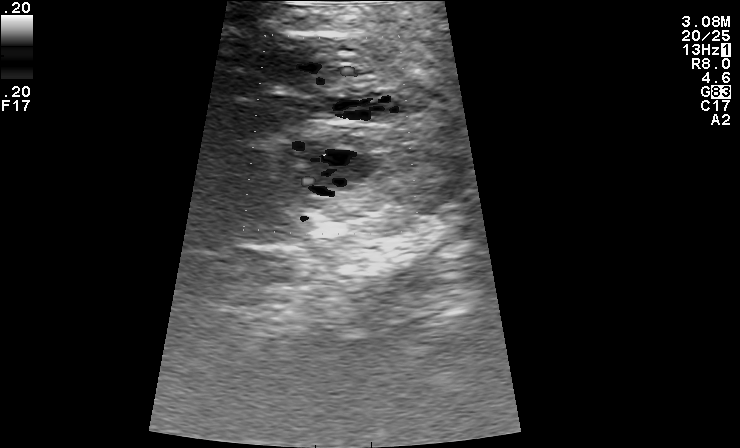
Classify this ultrasound image as one of these — fetal abdomen, fetal brain, fetal femur, fetal thorax, maternal cervix, or other. If it's fetal brain and one of the three standard brain planes (trans-thalamic, trans-cerebellum, trans-ventricular), name which.

Other